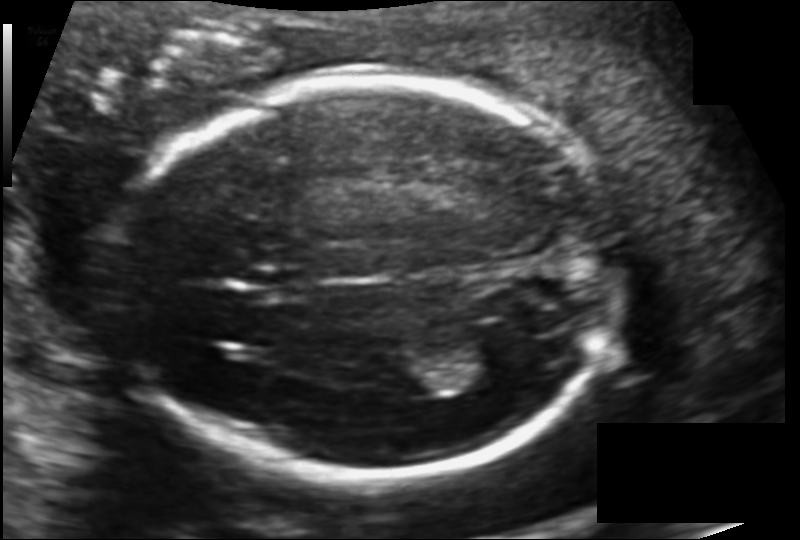
In this fetal head ultrasound, give the bounding box of the fetal head. Image width: 101.2 mm.

[122,80,620,478]